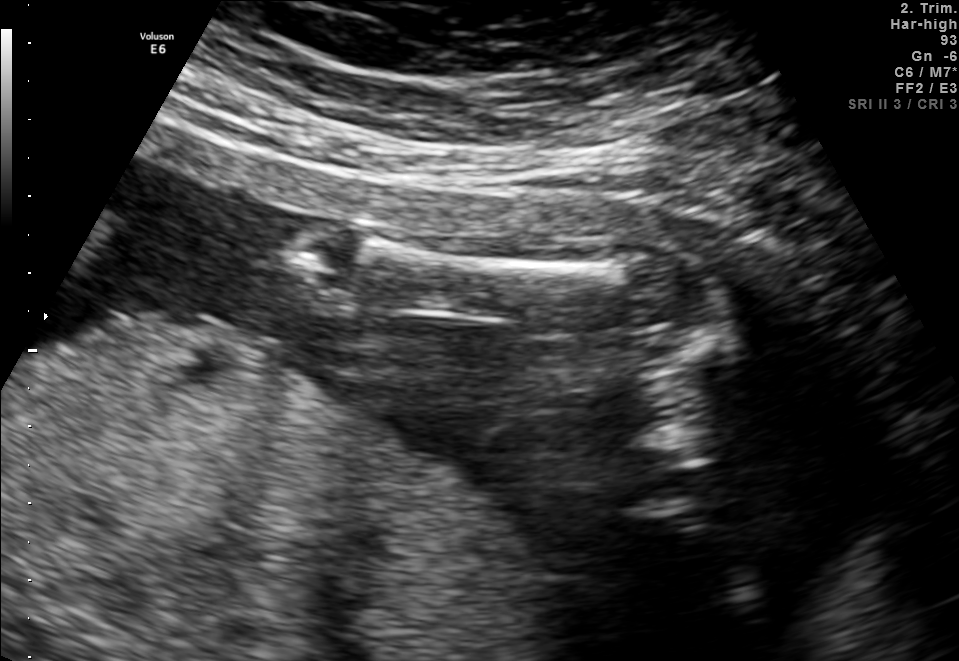
Which standard ultrasound plane is shown: fetal abdomen, fetal brain, fetal femur, fetal thorax, maternal cervix, or other? If it's fetal brain and one of the three standard brain planes (trans-thalamic, trans-cerebellum, trans-ventricular), name which.

Fetal femur